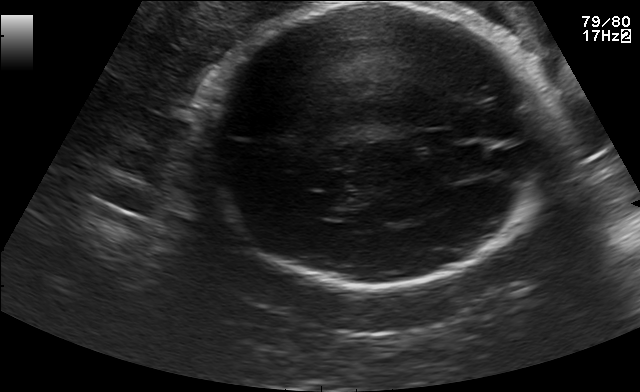
Fetal brain, trans-thalamic plane. Where is the fetal head?

Head bounding box: [198,3,547,288]